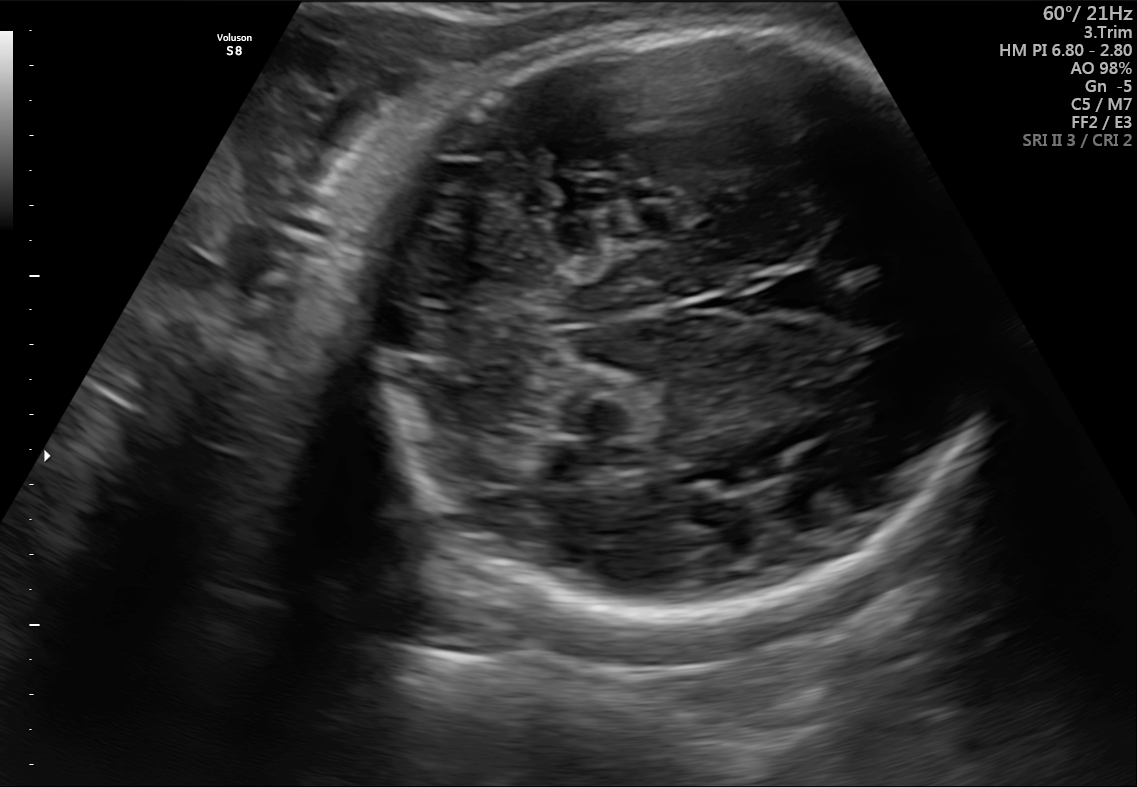
Fetal brain, trans-cerebellum plane. Locate the fetal head and, if visible, the cavum septum pellucidum (CSP) and lateral ventricle (LV). Give bounding boxes as [x1,y1,x2,y2].

Head: [318,27,973,617]
CSP: [761,262,841,319]